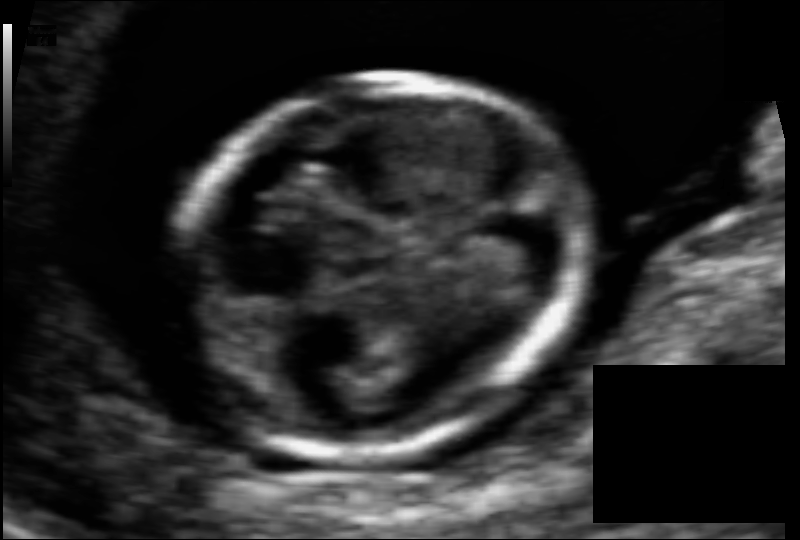
Estimate the fetal head circumference from this 2D ultrasound.

Head circumference: 69.8 mm (image width 43.2 mm).